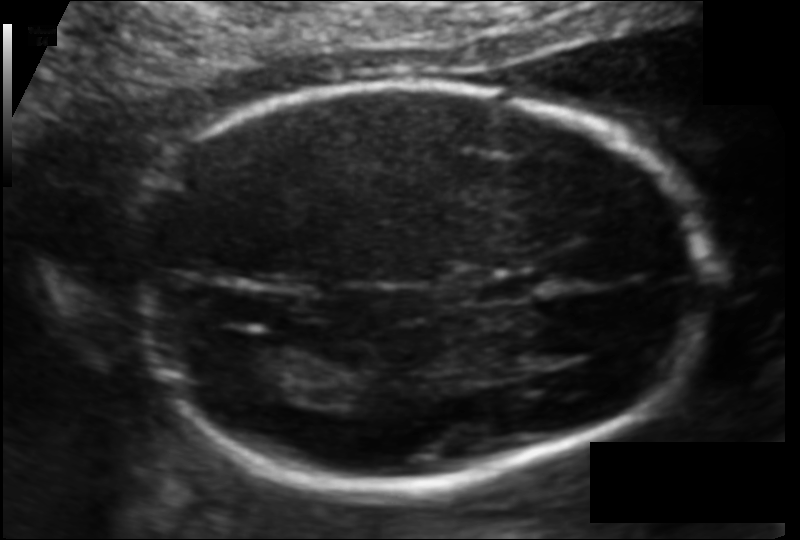
In this fetal head ultrasound, give the bounding box of the fetal head. Image width: 87.4 mm.

[123,82,705,486]